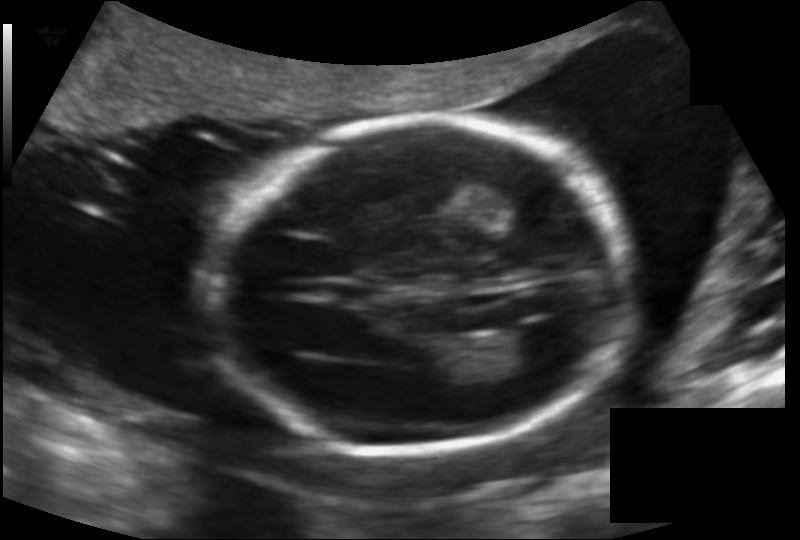
Fetal head ultrasound. Image width: 113.7 mm. Give [x1,y1,x2,y2] bounding boxes for each visible structure among: fetal head, CSP, LV.

Head: [204,119,634,449]
Lateral ventricle: [496,318,569,376]